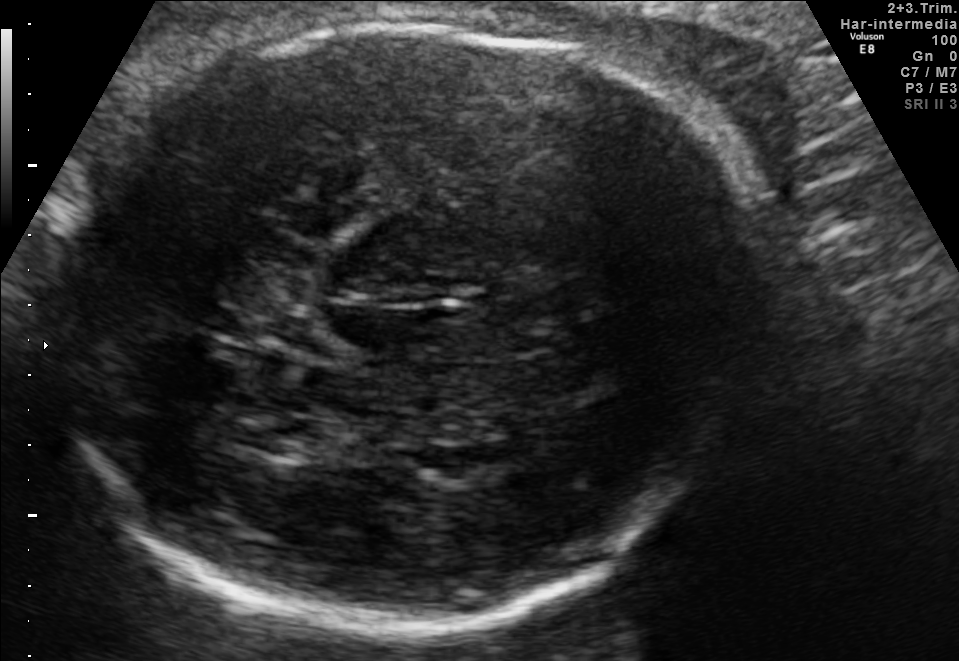
In this fetal brain, trans-thalamic plane, give bounding boxes for the head outline, cavum septum pellucidum (CSP), and lateral ventricle (LV), where visible.

Head: [49,21,766,626]
Lateral ventricle: [238,404,327,464]